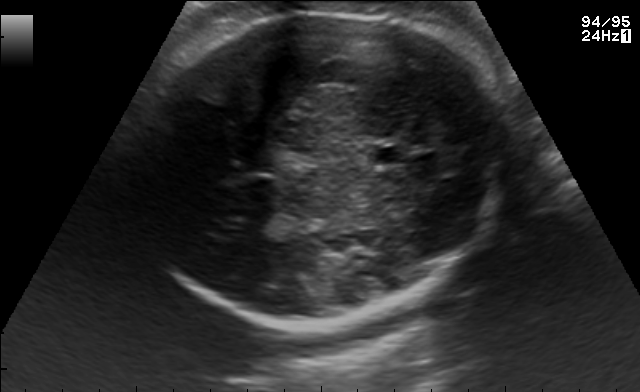
Identify the standard plane in this ultrasound image: fetal abdomen, fetal brain, fetal femur, fetal thorax, maternal cervix, or other. If it's fetal brain and one of the three standard brain planes (trans-thalamic, trans-cerebellum, trans-ventricular), name which.

Fetal brain (trans-thalamic plane)